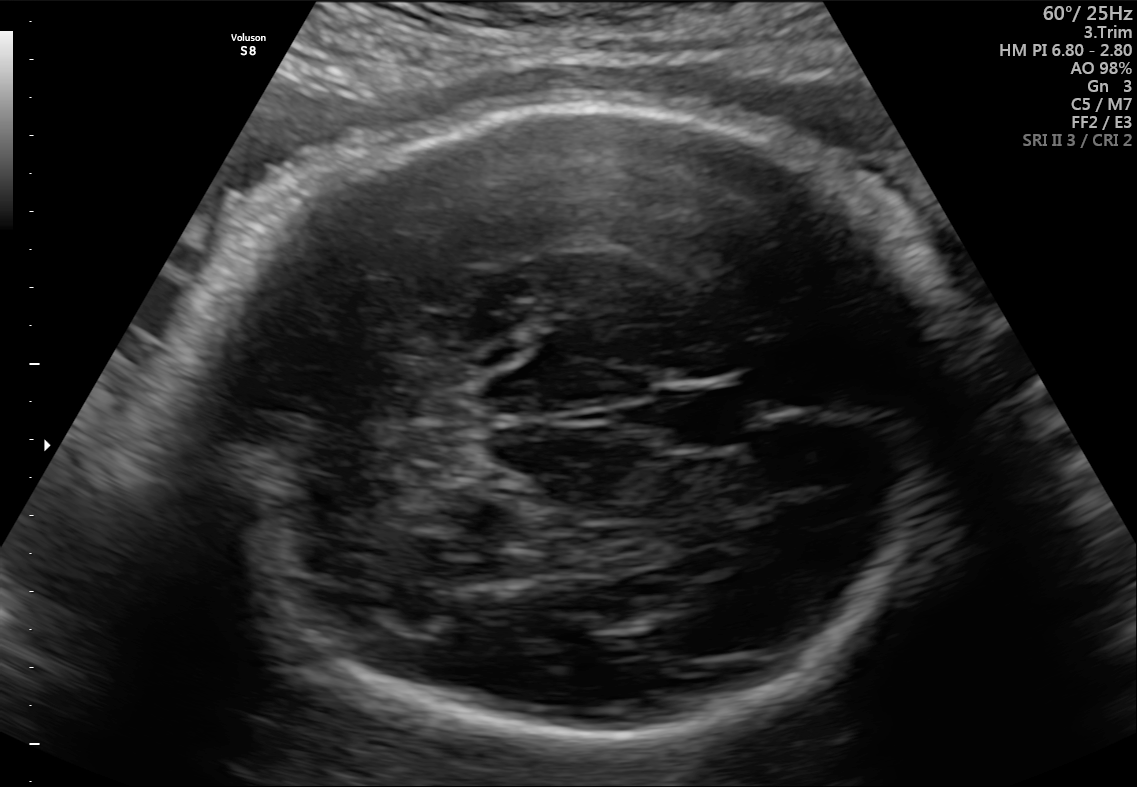
Fetal brain, trans-cerebellum plane. Locate the cavum septum pellucidum.

CSP: [656,378,752,459]